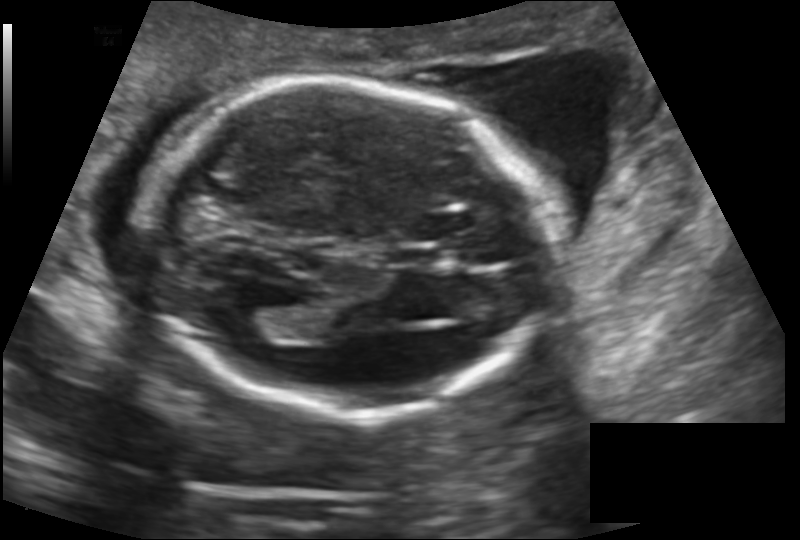
Fetal head ultrasound. Image width: 116.4 mm. Where is the lateral ventricle?

Lateral ventricle bounding box: [225,307,278,339]